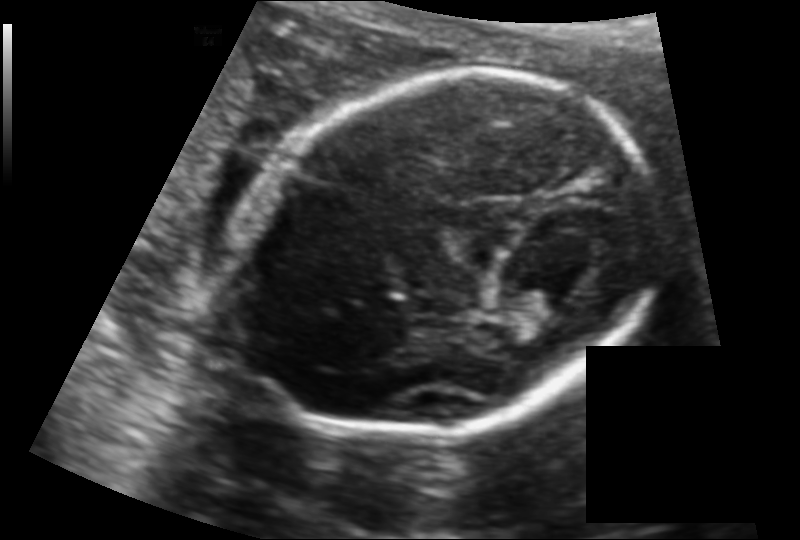
In this fetal head ultrasound, give the bounding box of the fetal head. Image width: 103.7 mm.

[222,70,652,437]